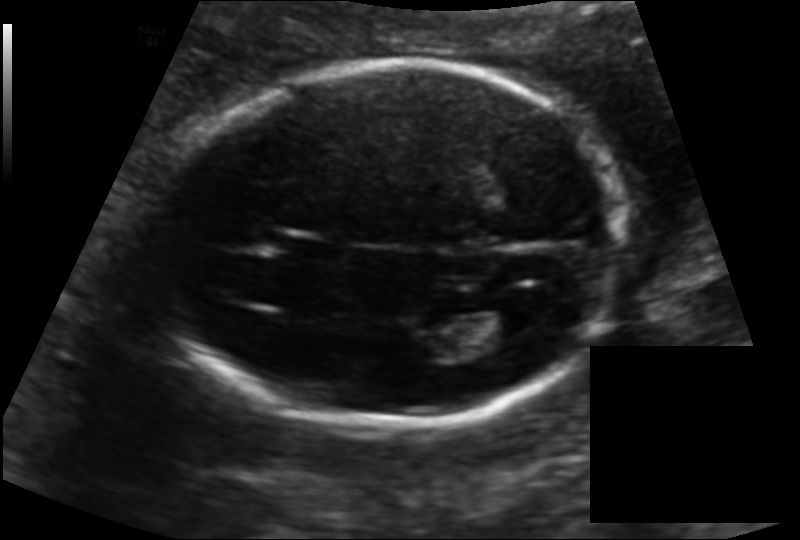
Fetal head ultrasound. Image width: 110.8 mm. Locate the lateral ventricle.

Lateral ventricle: [457,287,544,352]